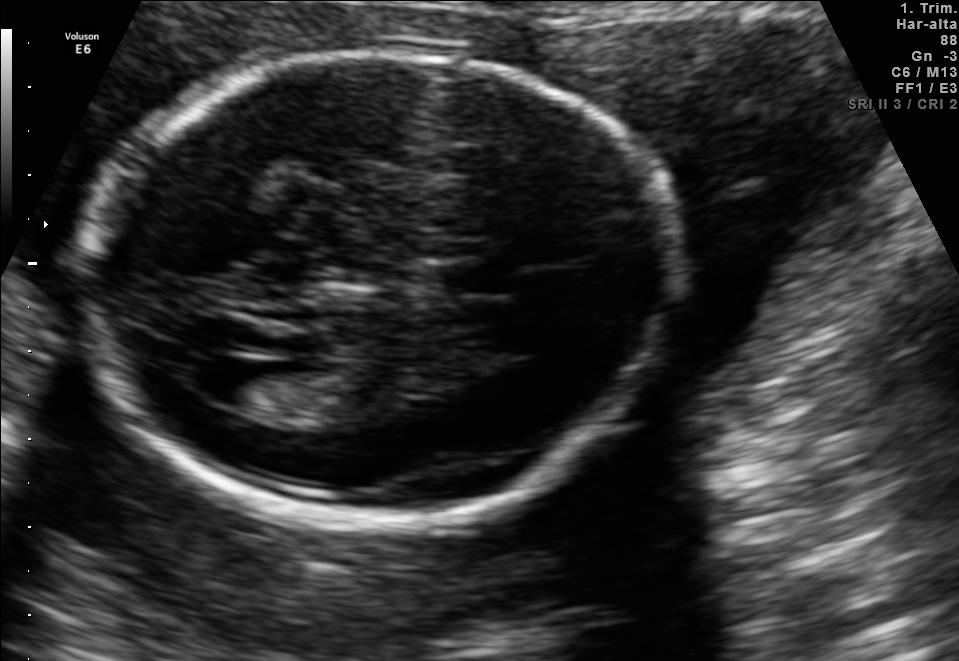
Fetal brain, trans-ventricular plane. Locate the fetal head.

Head: [67,46,692,527]